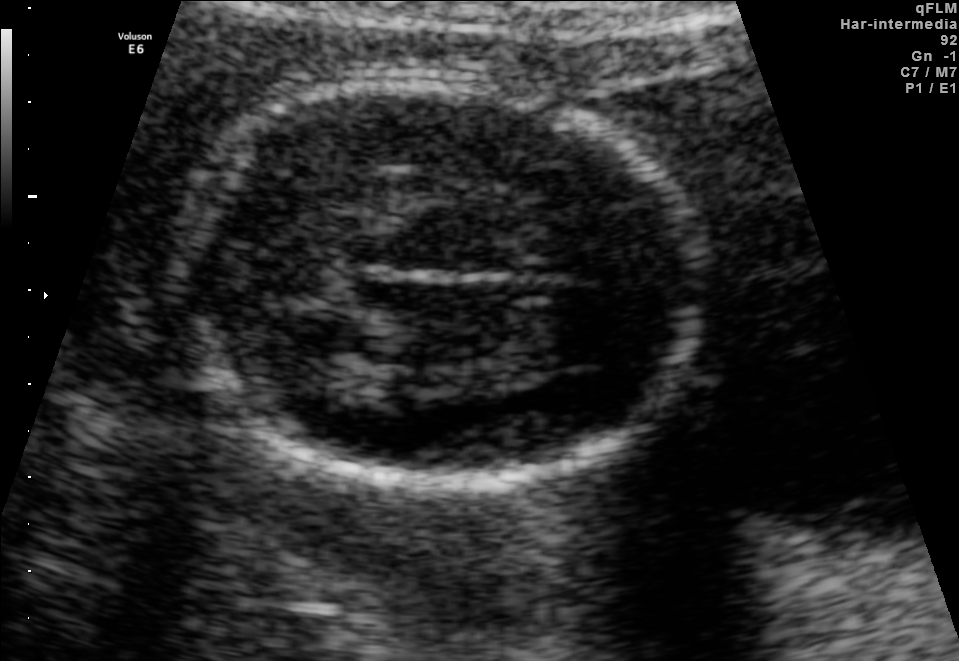
Fetal brain, trans-thalamic plane. Locate the fetal head.

Head: [171,78,702,483]